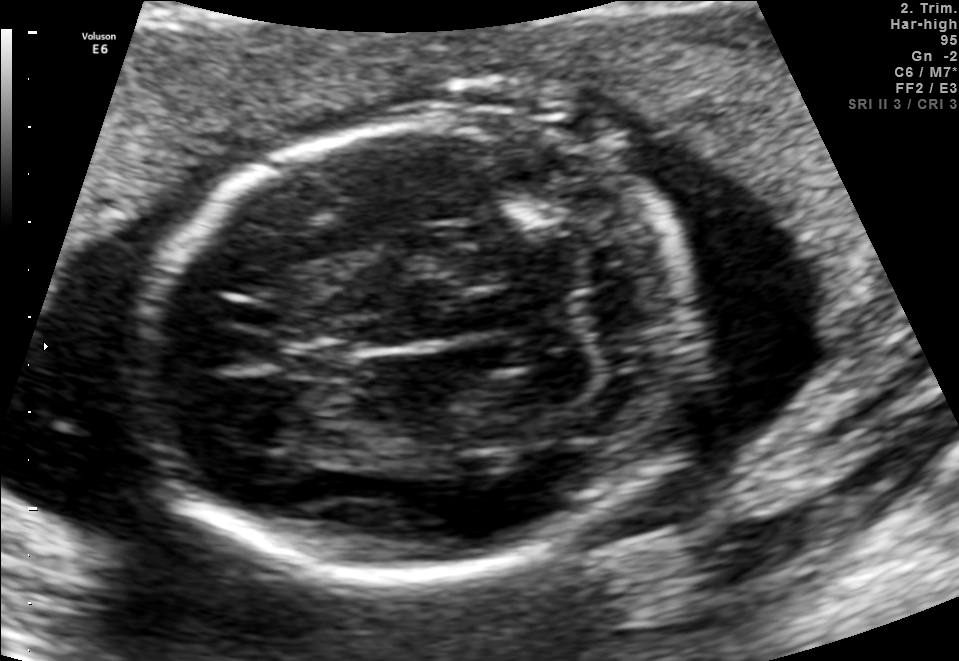
In this fetal brain, trans-cerebellum plane, give bounding boxes for the head outline, cavum septum pellucidum (CSP), and lateral ventricle (LV), where visible.

Head: [137,124,688,573]
CSP: [283,340,353,380]